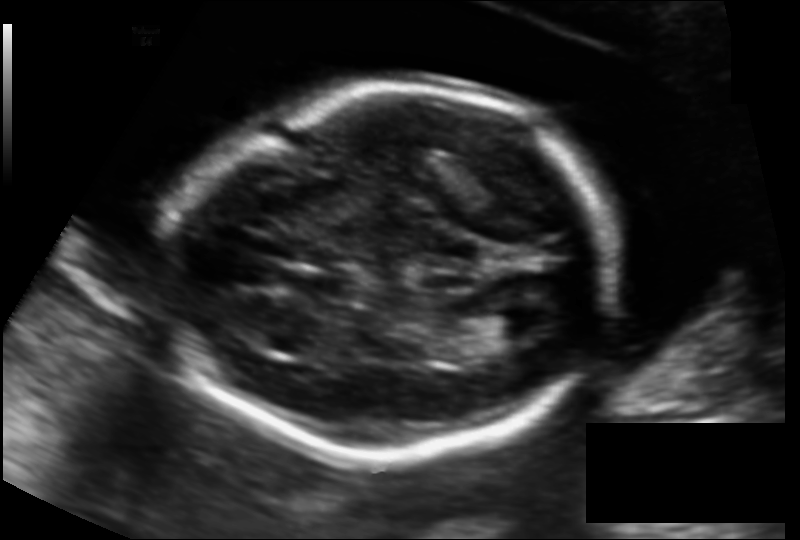
Fetal head ultrasound. Image width: 105.0 mm. Where is the fetal head?

Head bounding box: [168,85,612,460]